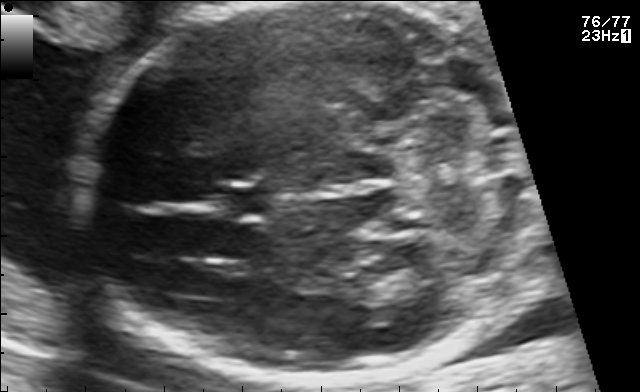
In this fetal brain, trans-cerebellum plane, give the bounding box of the fetal head.

[80,3,527,382]